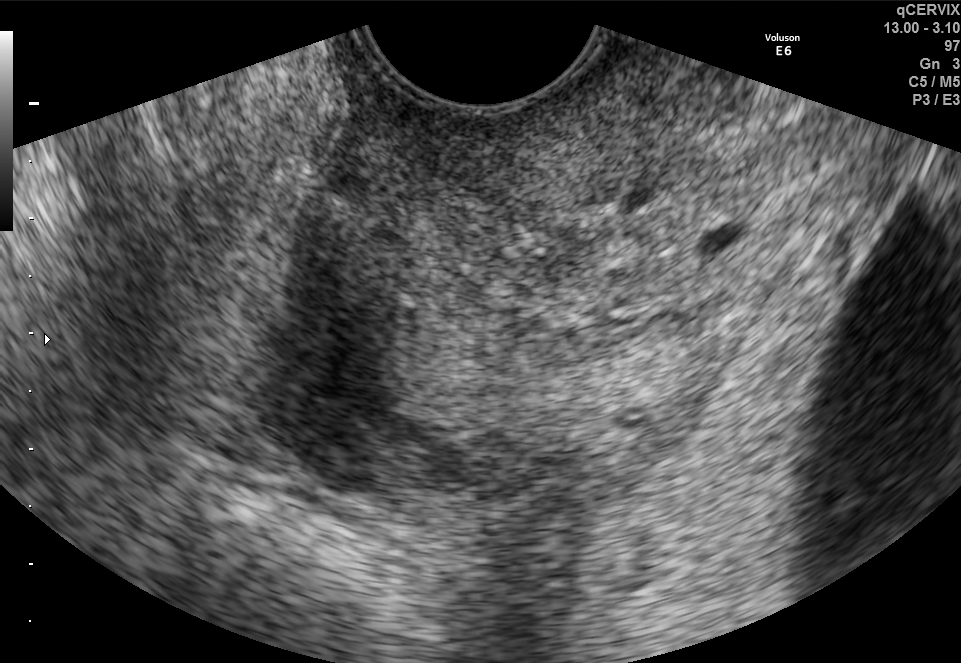
Classify this ultrasound image as one of these — fetal abdomen, fetal brain, fetal femur, fetal thorax, maternal cervix, or other. If it's fetal brain and one of the three standard brain planes (trans-thalamic, trans-cerebellum, trans-ventricular), name which.

Maternal cervix